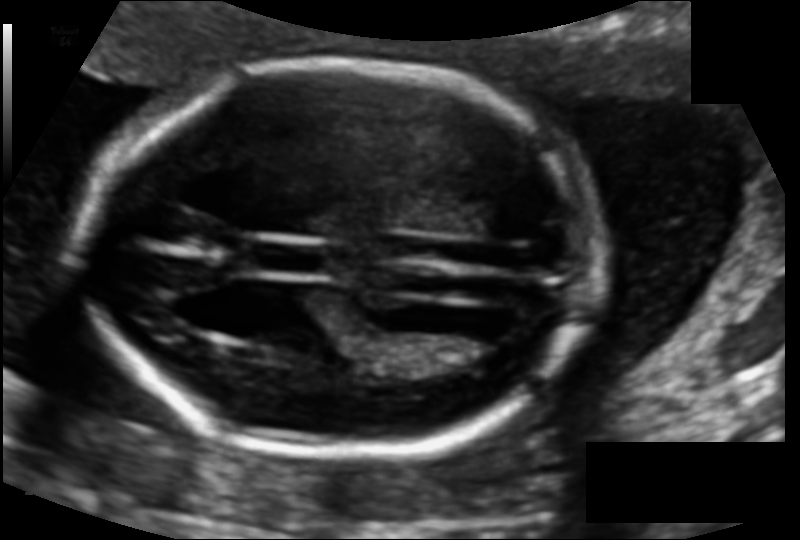
Fetal head ultrasound. Image width: 88.3 mm. Where is the cavum septum pellucidum?

CSP bounding box: [255,239,325,275]